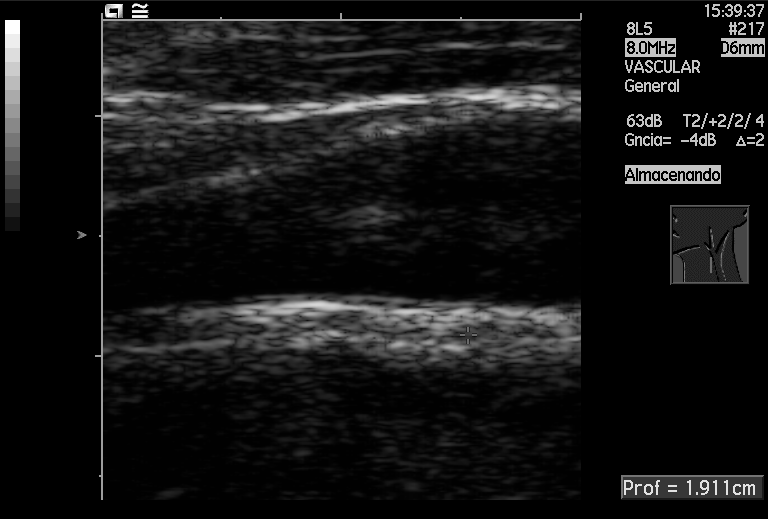
Classify this ultrasound image as one of these — fetal abdomen, fetal brain, fetal femur, fetal thorax, maternal cervix, or other. If it's fetal brain and one of the three standard brain planes (trans-thalamic, trans-cerebellum, trans-ventricular), name which.

Other